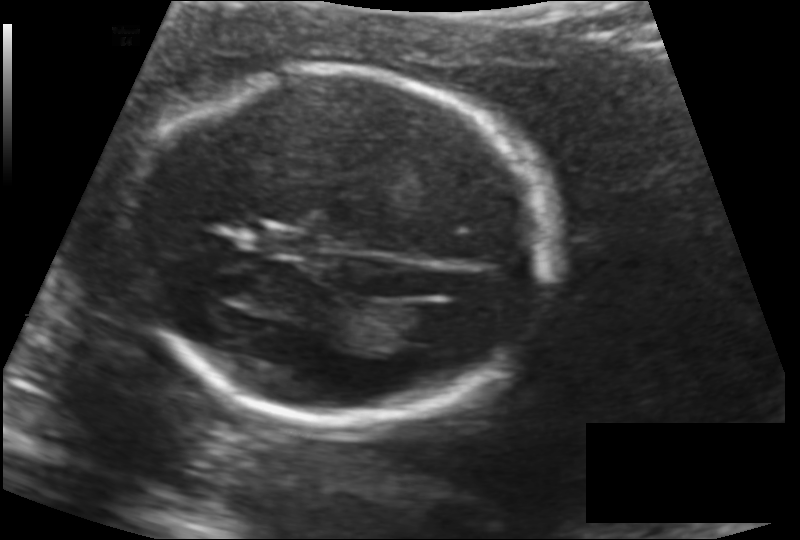
In this fetal head ultrasound, give bounding boxes for the head outline, cavum septum pellucidum (CSP), and lateral ventricle (LV), where visible. Image width: 105.6 mm.

Head: [136,67,546,429]
CSP: [265,231,310,256]
Lateral ventricle: [393,303,454,343]